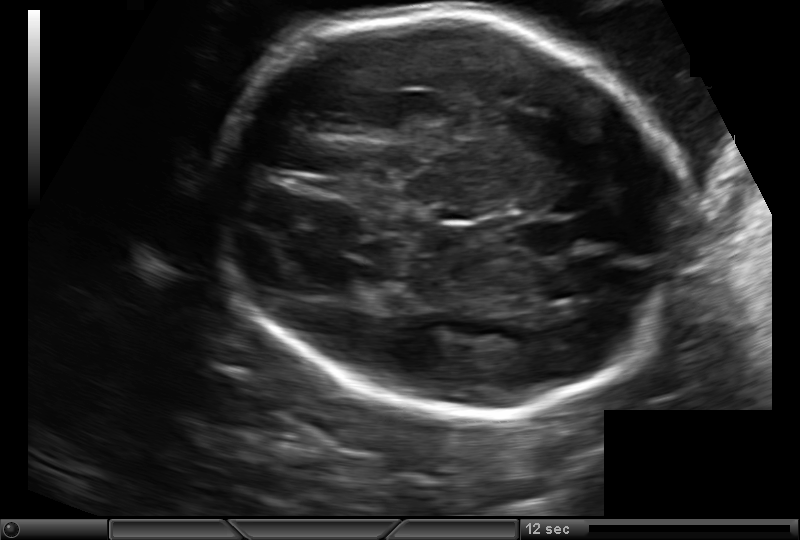
Fetal head ultrasound. Image width: 137.2 mm. Locate the fetal head and, if visible, the cavum septum pellucidum (CSP) and lateral ventricle (LV). Give bounding boxes as [x1,y1,x2,y2].

Head: [216,14,689,415]